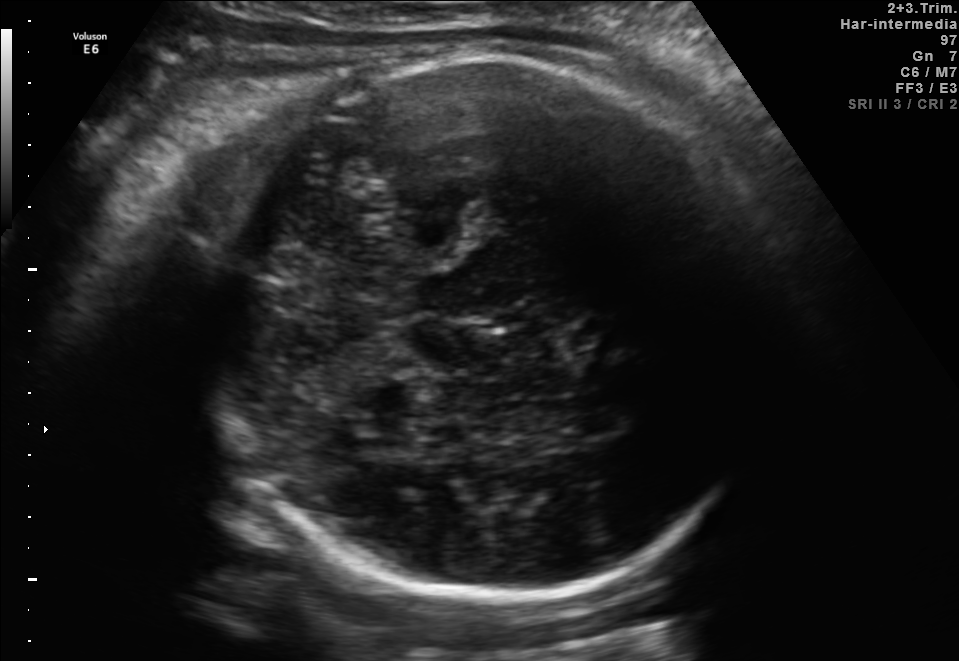
Fetal brain, trans-cerebellum plane. Locate the fetal head.

Head: [214,57,769,602]